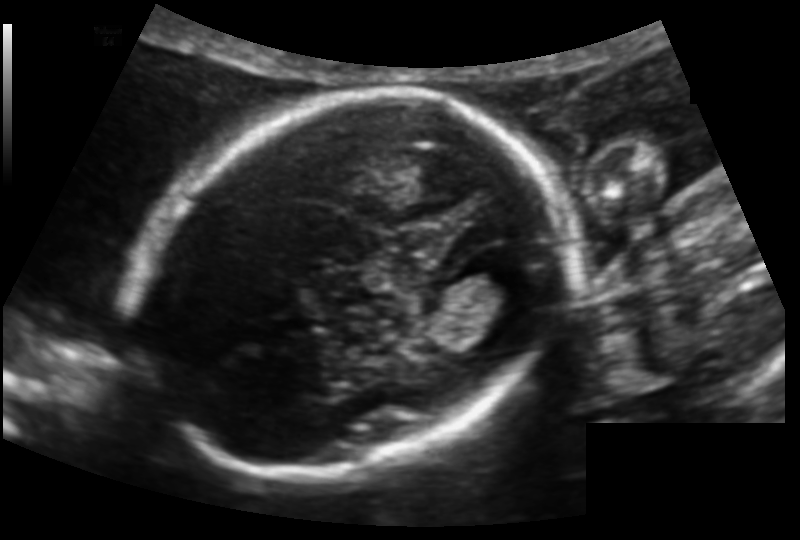
Fetal head ultrasound. Image width: 98.5 mm. Where is the fetal head?

Head bounding box: [137,94,556,477]